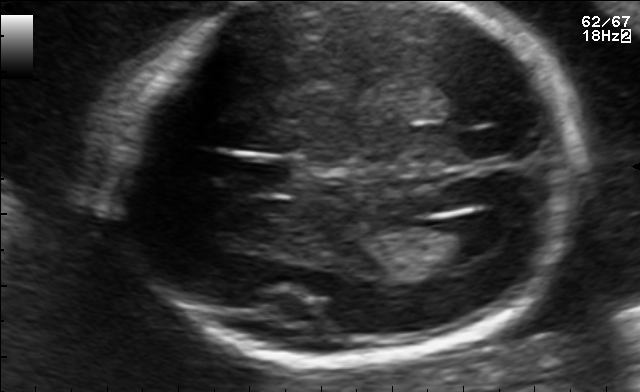
Fetal brain, trans-ventricular plane. Locate the cavum septum pellucidum (CSP) and lateral ventricle (LV), if visible. Give bounding boxes as [x1,y1,x2,y2].

CSP: [226,160,293,189]
Lateral ventricle: [442,206,515,260]